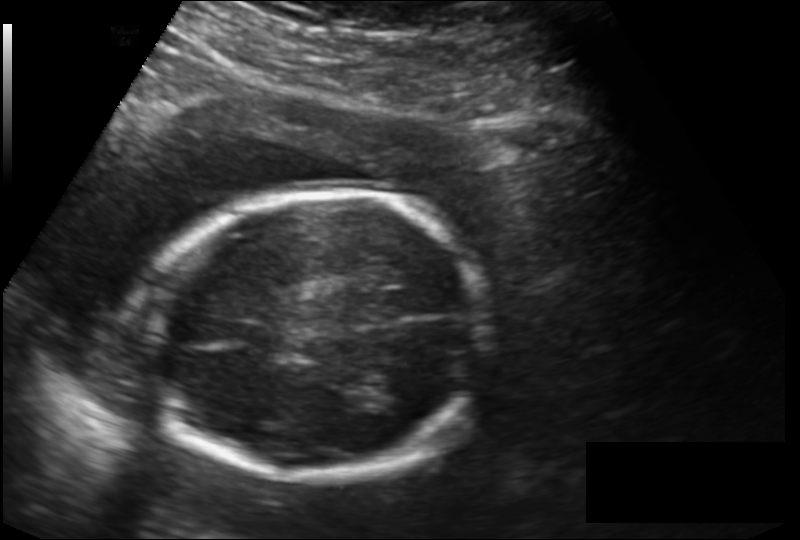
Estimate the fetal head circumference from this 2D ultrasound.

Head circumference: 173.1 mm (image width 133.1 mm).